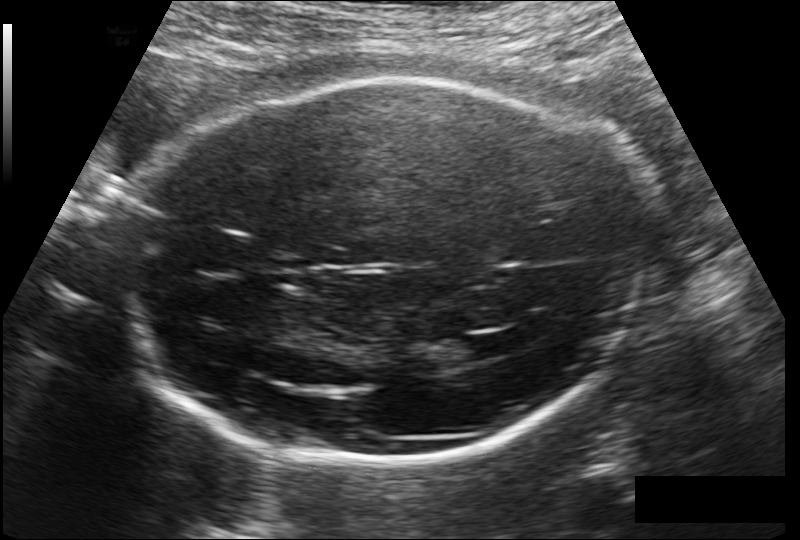
Fetal head ultrasound. Image width: 142.1 mm. Give [x1,y1,x2,y2] bounding boxes for each visible structure among: fetal head, CSP, LV.

Head: [125,80,647,465]
Lateral ventricle: [441,334,492,366]